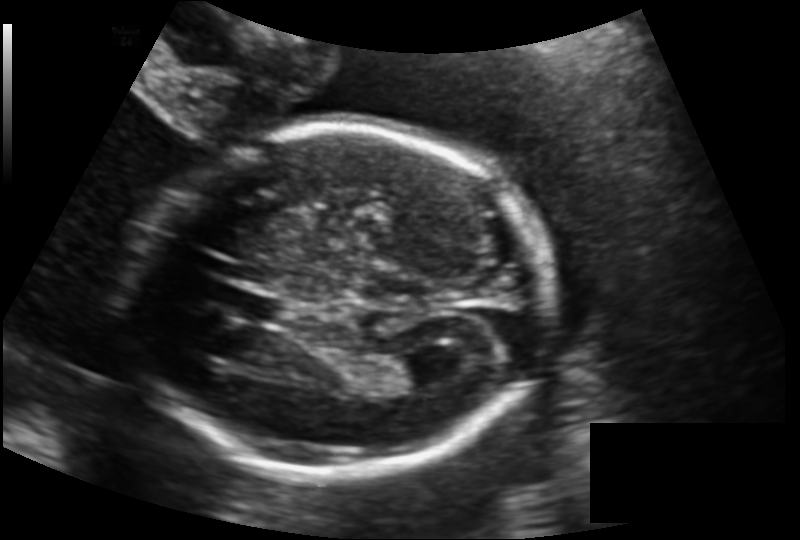
What is the fetal head circumference? Image width is 117.2 mm.

182.8 mm